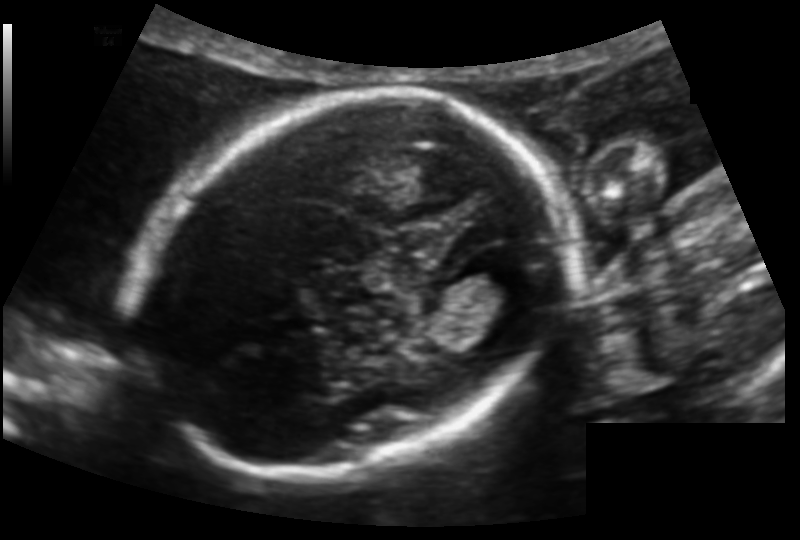
Estimate the fetal head circumference from this 2D ultrasound. Image width: 98.5 mm.

Head circumference: 159.1 mm.